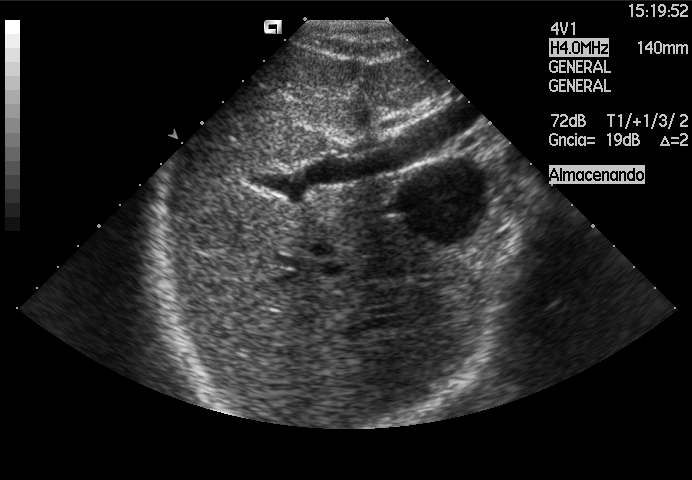
Identify the standard plane in this ultrasound image: fetal abdomen, fetal brain, fetal femur, fetal thorax, maternal cervix, or other. If it's fetal brain and one of the three standard brain planes (trans-thalamic, trans-cerebellum, trans-ventricular), name which.

Other